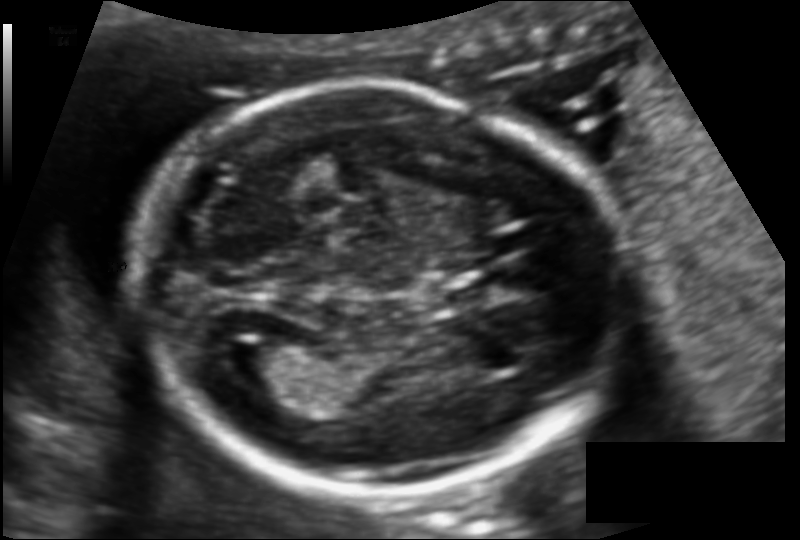
Fetal head ultrasound. Image width: 89.5 mm. Give [x1,y1,x2,y2] bounding boxes for each visible structure among: fetal head, CSP, LV.

Head: [134,90,614,494]
Lateral ventricle: [205,330,290,396]